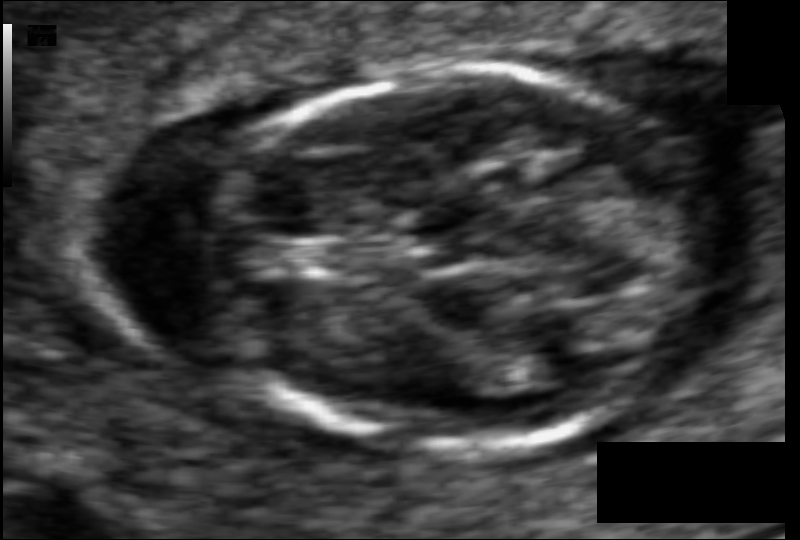
Fetal head ultrasound. Image width: 46.1 mm. Give [x1,y1,x2,y2] bounding boxes for each visible structure among: fetal head, CSP, LV.

Head: [211,68,711,451]